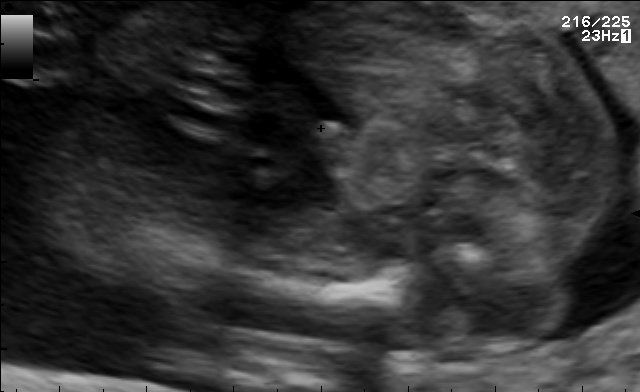
Which standard ultrasound plane is shown: fetal abdomen, fetal brain, fetal femur, fetal thorax, maternal cervix, or other? If it's fetal brain and one of the three standard brain planes (trans-thalamic, trans-cerebellum, trans-ventricular), name which.

Other